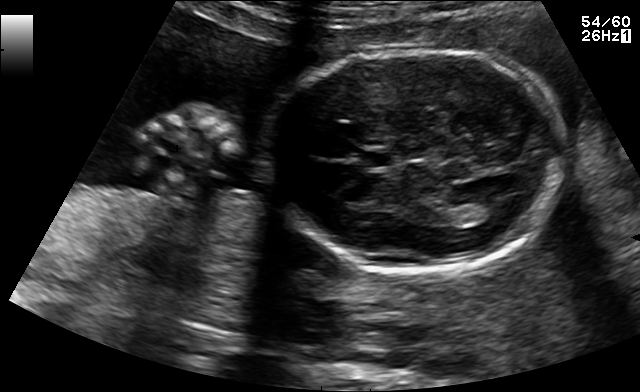
In this fetal brain, trans-thalamic plane, give the bounding box of the cavum septum pellucidum.

[362,151,395,168]